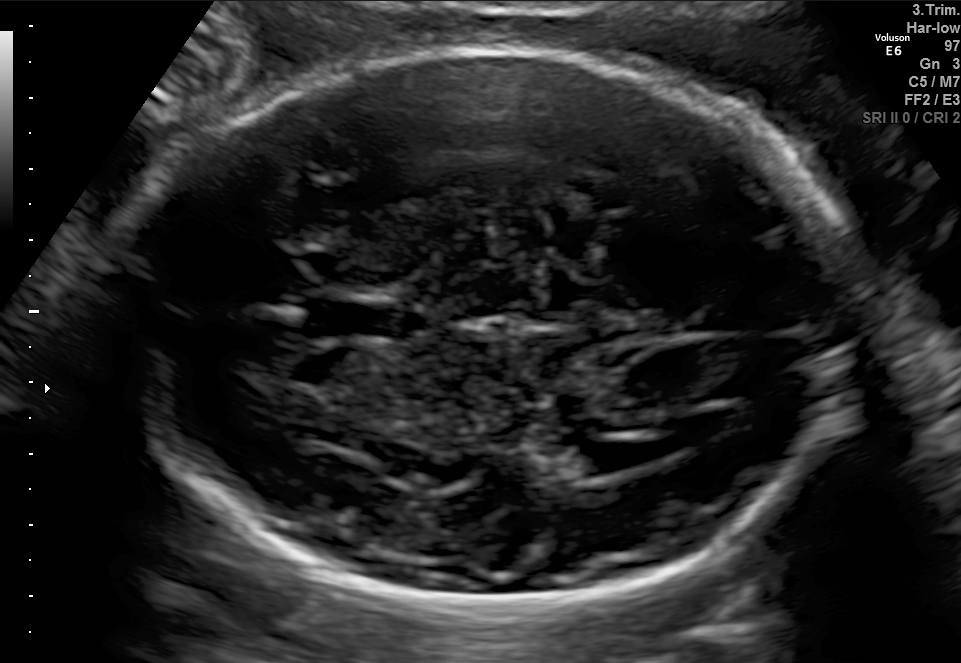
Fetal brain, trans-ventricular plane. Where is the cavum septum pellucidum?

CSP bounding box: [308,297,395,338]